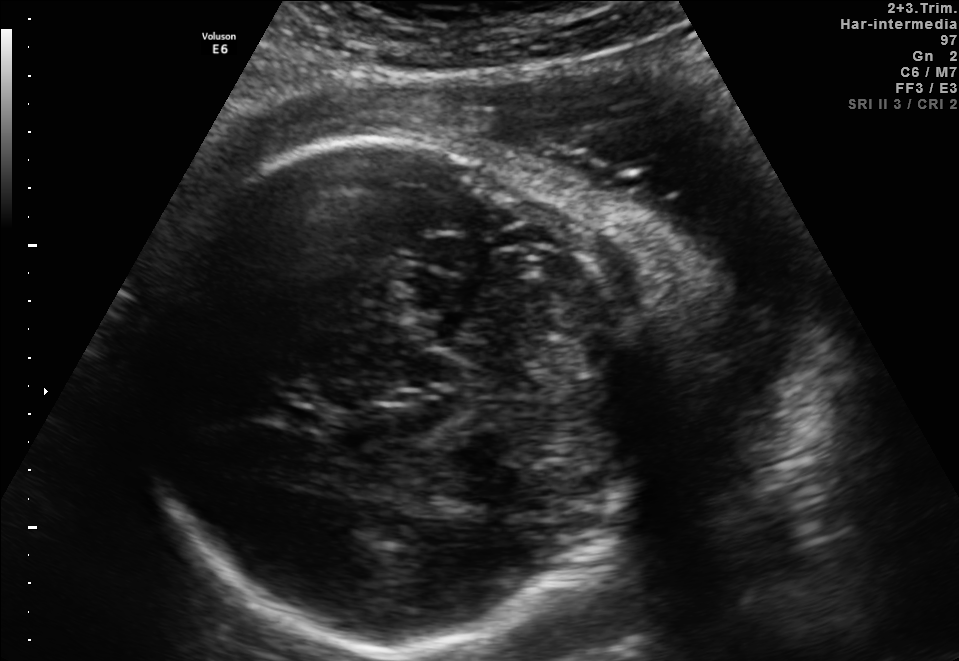
In this fetal brain, trans-thalamic plane, give the bounding box of the cavum septum pellucidum.

[262,395,326,438]